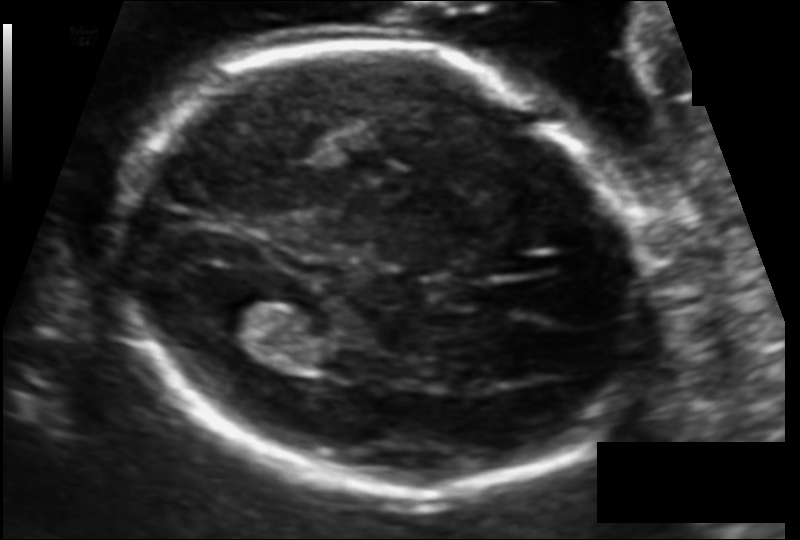
Fetal head ultrasound. Image width: 92.8 mm. Give [x1,y1,x2,y2] bounding boxes for each visible structure among: fetal head, CSP, LV.

Head: [113,44,652,493]
Lateral ventricle: [199,274,292,351]